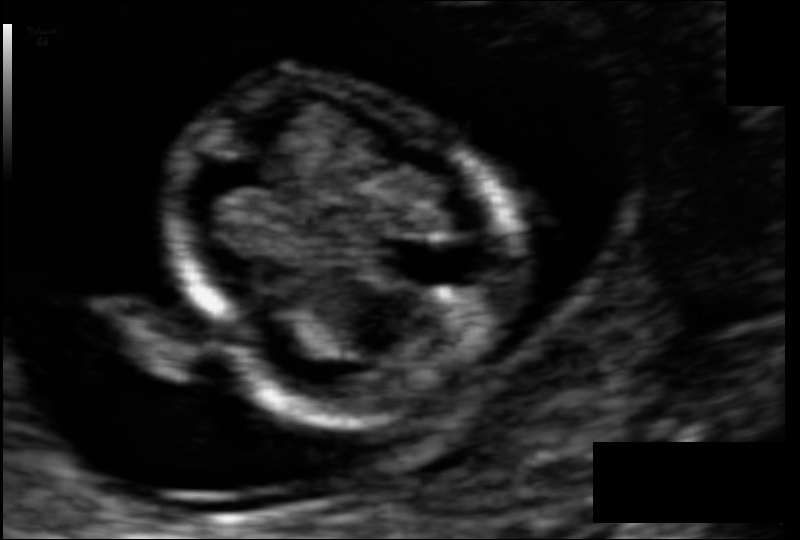
Estimate the fetal head circumference from this 2D ultrasound. Image width: 47.3 mm.

Head circumference: 67.2 mm.